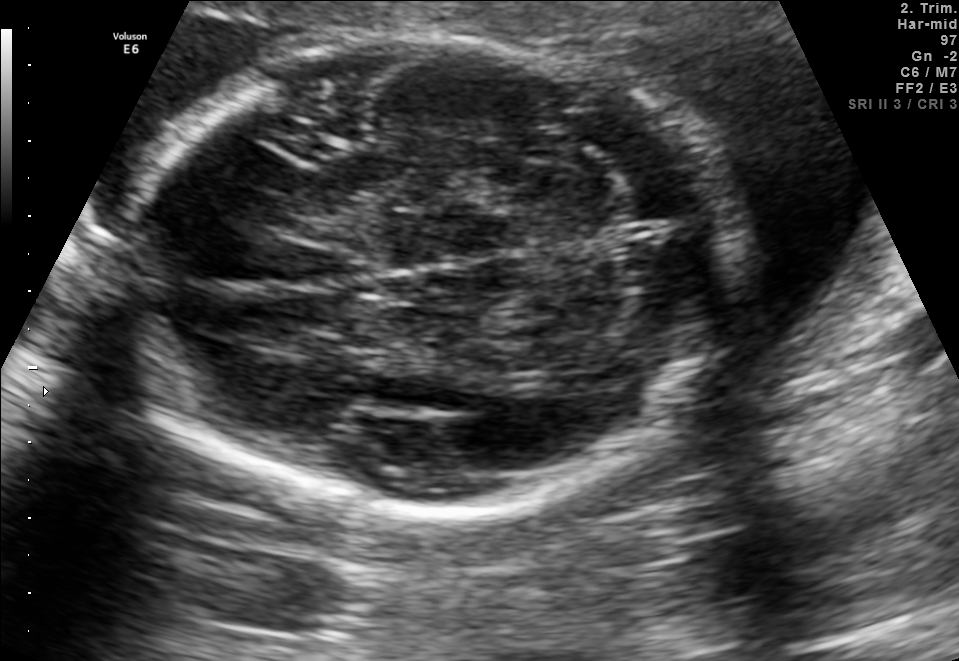
Fetal brain, trans-cerebellum plane. Give [x1,y1,x2,y2] bounding boxes for each visible structure among: fetal head, CSP, LV.

Head: [121,37,742,512]